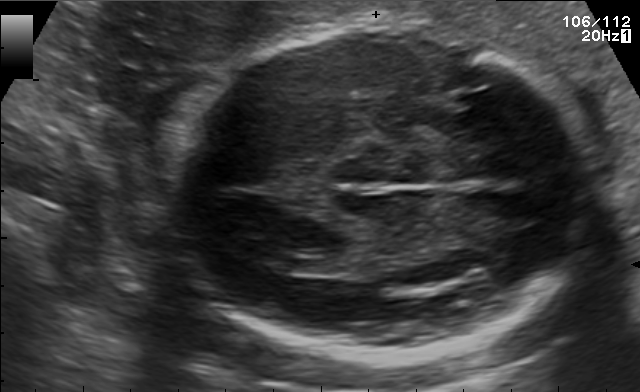
Fetal brain, trans-ventricular plane. Where is the fetal head?

Head bounding box: [157,21,609,370]